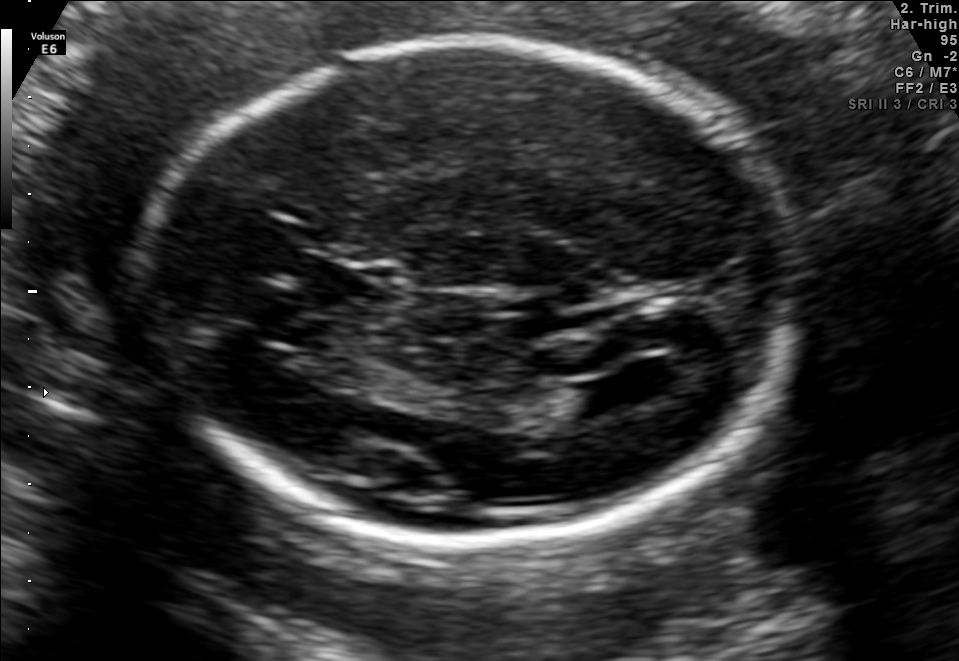
In this fetal brain, trans-ventricular plane, give bounding boxes for the head outline, cavum septum pellucidum (CSP), and lateral ventricle (LV), where visible.

Head: [123,34,808,549]
CSP: [299,260,410,322]
Lateral ventricle: [566,373,634,421]